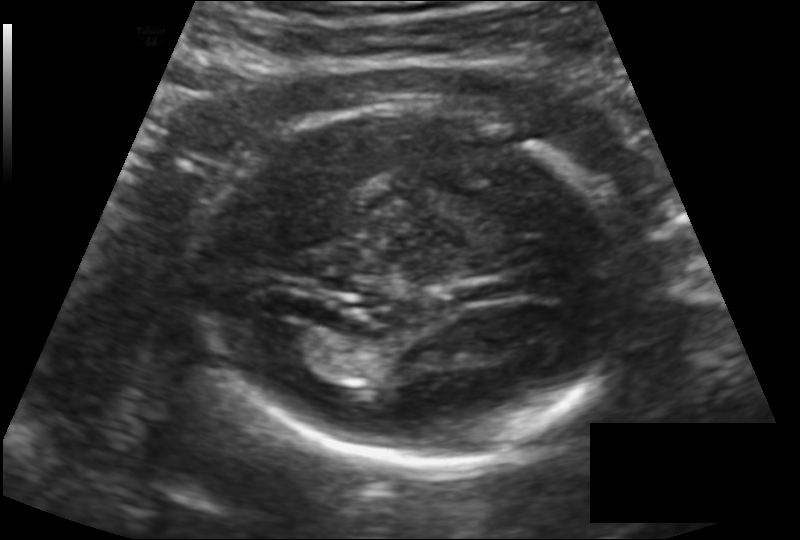
Estimate the fetal head circumference from this 2D ultrasound. Image width: 113.7 mm.

Head circumference: 178.3 mm.